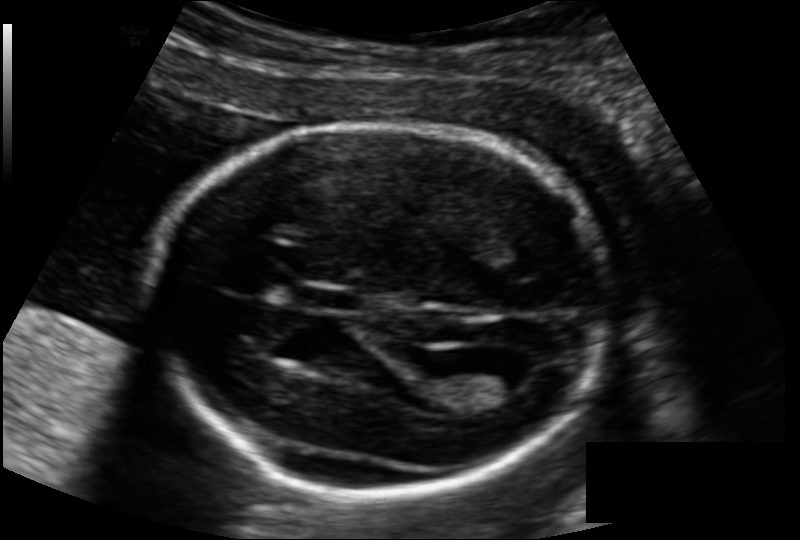
Fetal head ultrasound. Image width: 106.7 mm. Locate the lateral ventricle.

Lateral ventricle: [467,350,539,407]